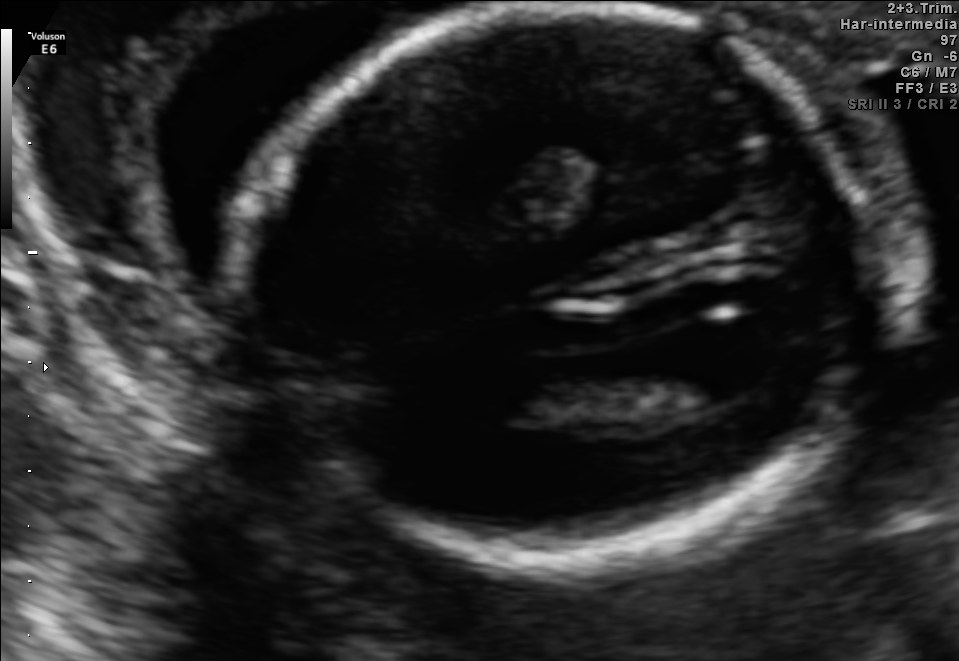
Fetal brain, trans-ventricular plane. Locate the fetal head.

Head: [227,4,884,579]